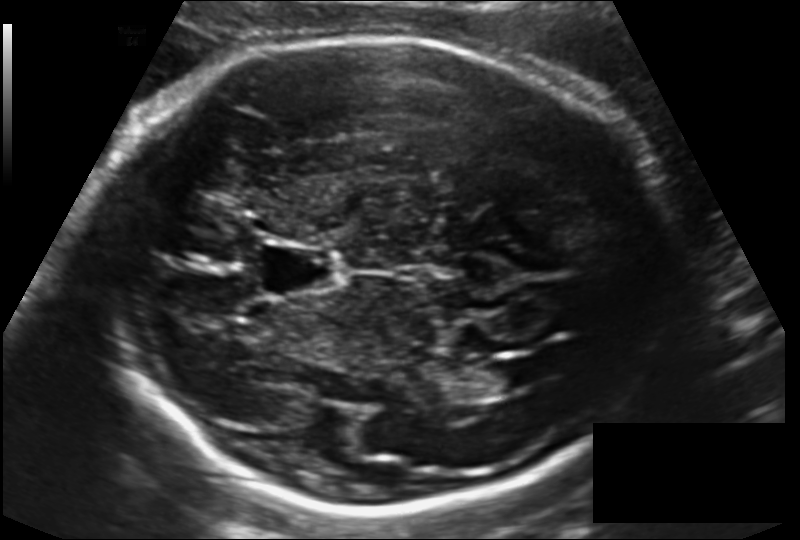
Fetal head ultrasound. Image width: 123.9 mm. Where is the fetal head?

Head bounding box: [94,37,669,515]